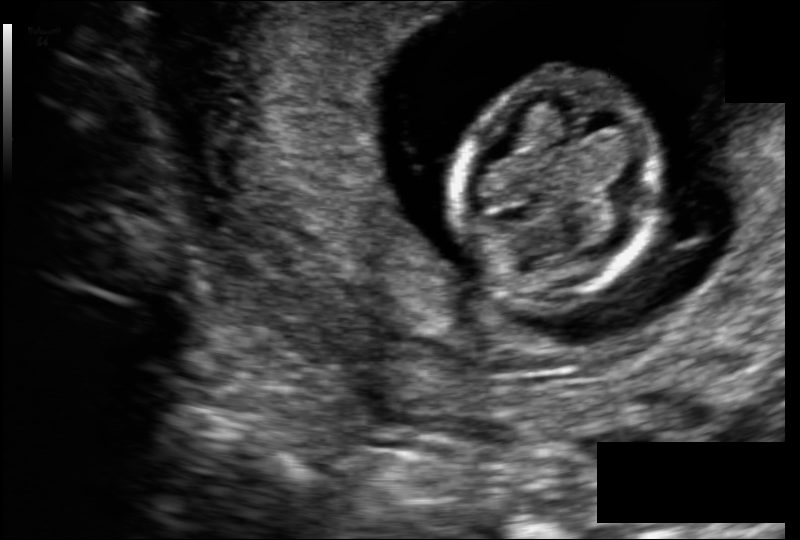
Fetal head ultrasound. Image width: 87.2 mm. Where is the fetal head?

Head bounding box: [451,74,662,301]